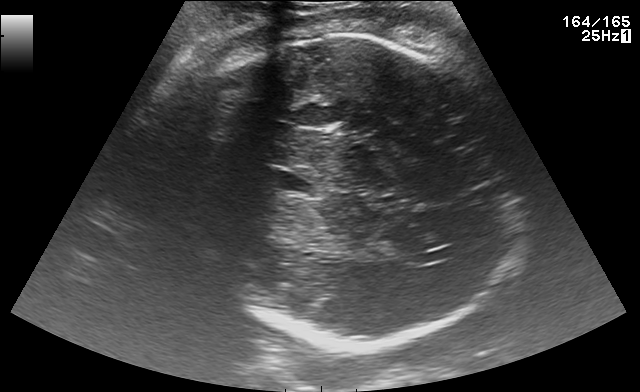
Fetal brain, trans-thalamic plane. Where is the lateral ventricle?

Lateral ventricle bounding box: [413,243,456,269]